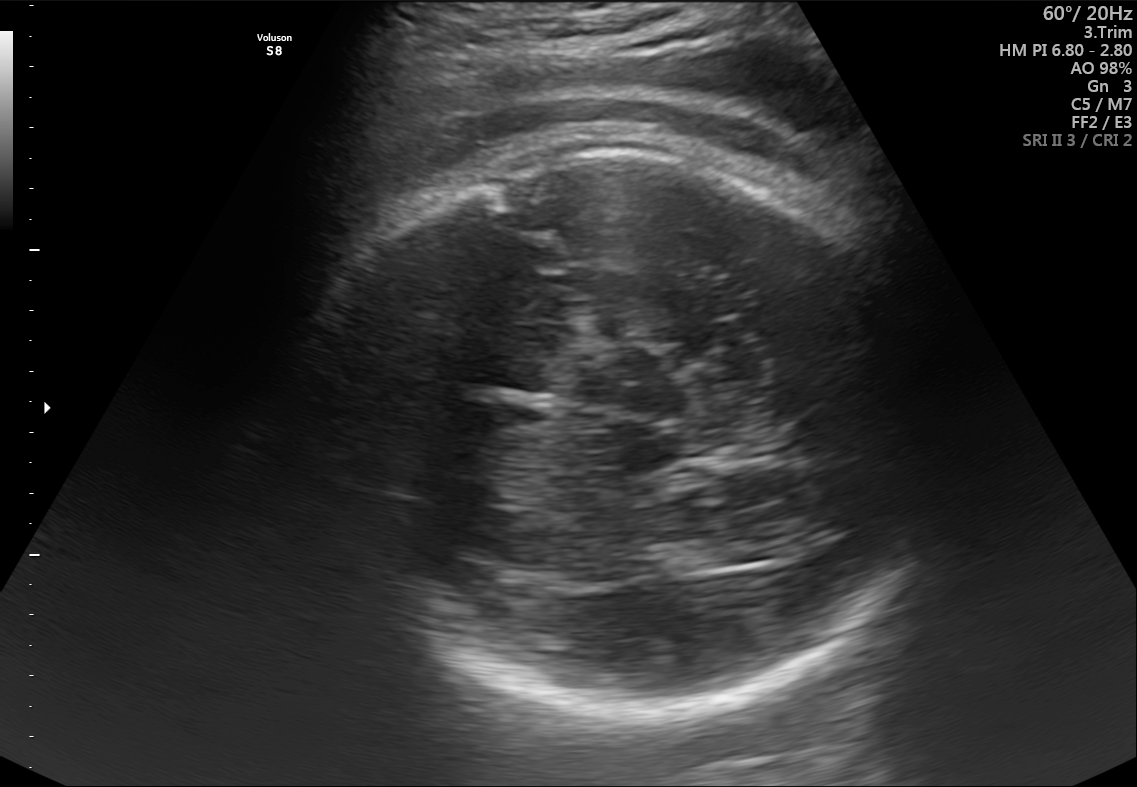
This is a 2D ultrasound frame. Does it show fetal abdomen, fetal brain, fetal femur, fetal thorax, maternal cervix, or other? If it's fetal brain and one of the three standard brain planes (trans-thalamic, trans-cerebellum, trans-ventricular), name which.

Fetal brain (trans-thalamic plane)